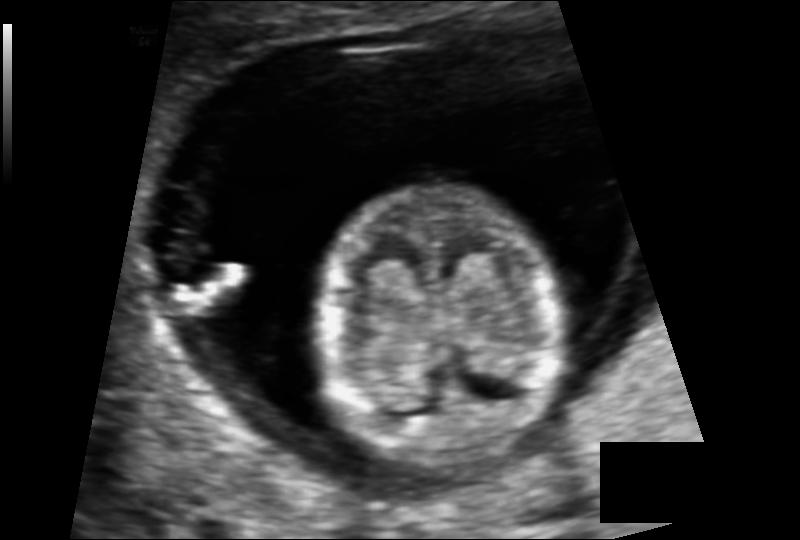
Fetal head ultrasound. Image width: 71.8 mm. Give [x1,y1,x2,y2] bounding boxes for each visible structure among: fetal head, CSP, LV.

Head: [315,185,560,470]